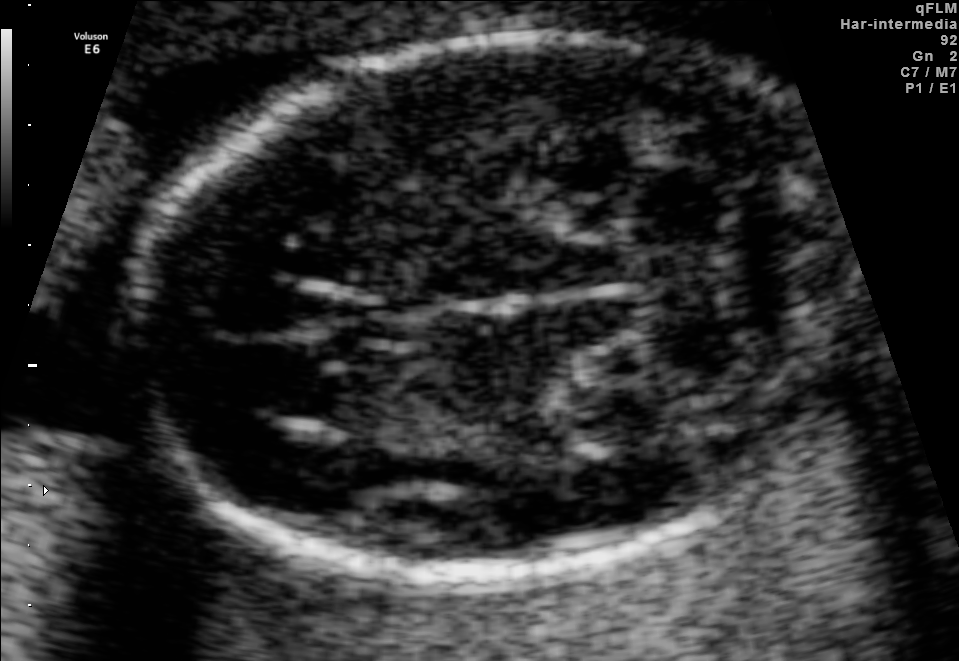
In this fetal brain, trans-cerebellum plane, give the bounding box of the fetal head.

[136,33,847,576]